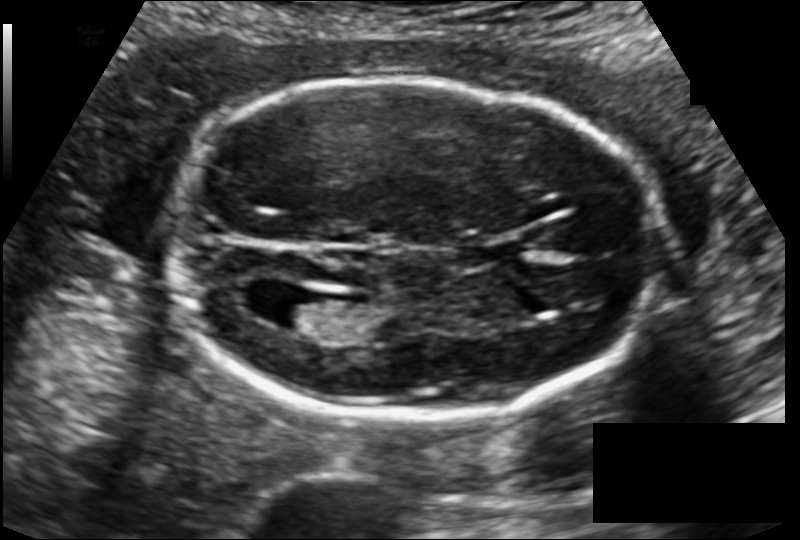
In this fetal head ultrasound, give the bounding box of the fetal head. Image width: 103.4 mm.

[163,78,657,419]